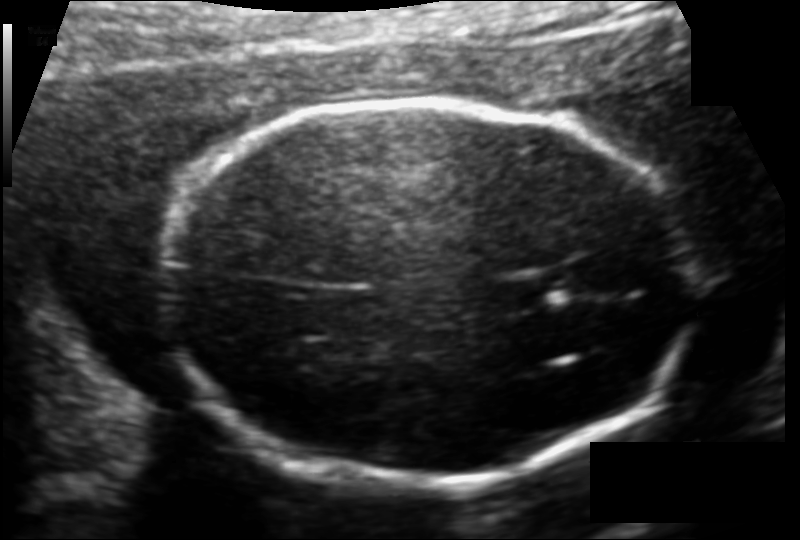
Fetal head ultrasound. Image width: 95.0 mm. Locate the cavum septum pellucidum.

CSP: [494,267,563,313]